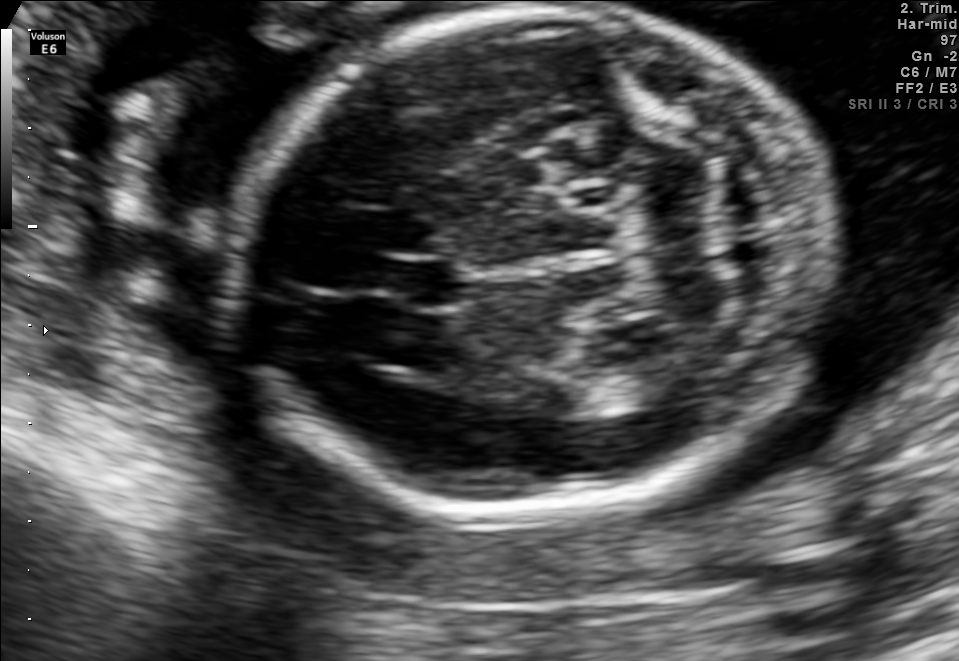
Fetal brain, trans-cerebellum plane. Locate the fetal head.

Head: [236,10,833,515]